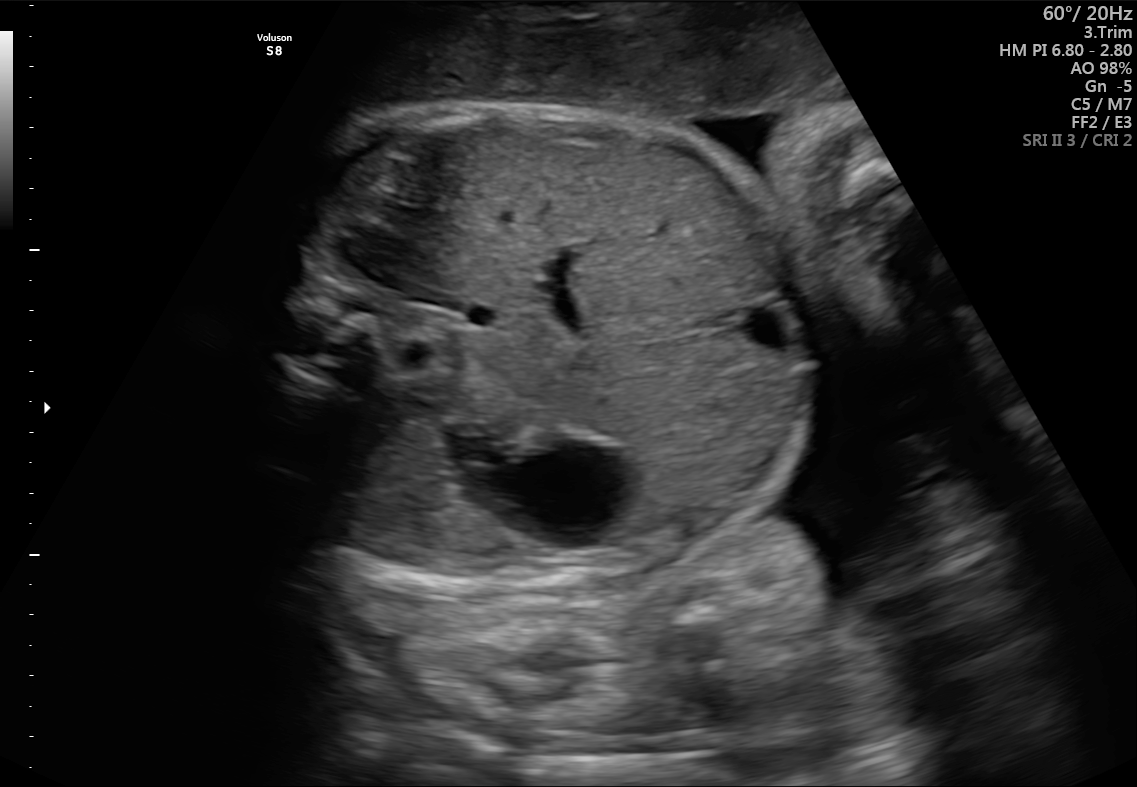
This is a 2D ultrasound frame. Does it show fetal abdomen, fetal brain, fetal femur, fetal thorax, maternal cervix, or other? If it's fetal brain and one of the three standard brain planes (trans-thalamic, trans-cerebellum, trans-ventricular), name which.

Fetal abdomen